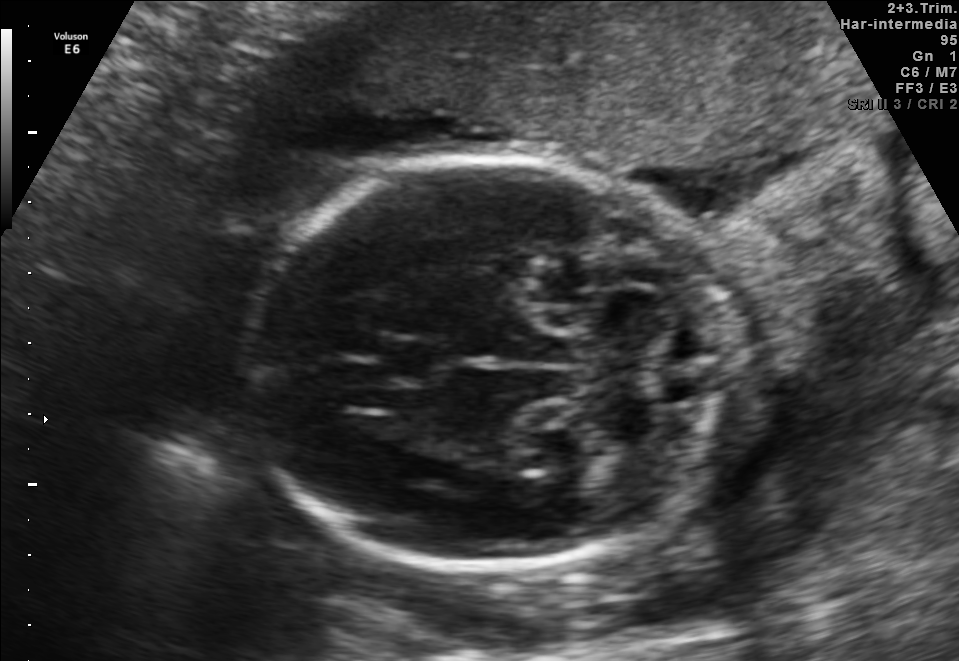
In this fetal brain, trans-cerebellum plane, give the bounding box of the cavum septum pellucidum.

[380,336,442,383]